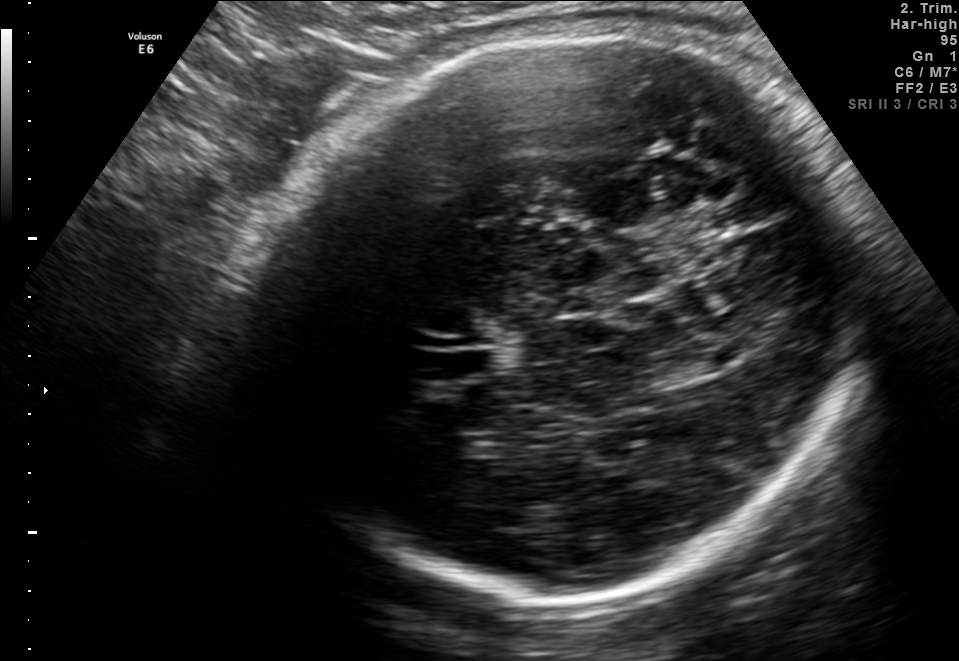
Fetal brain, trans-thalamic plane. Where is the lateral ventricle?

Lateral ventricle bounding box: [670,348,723,383]